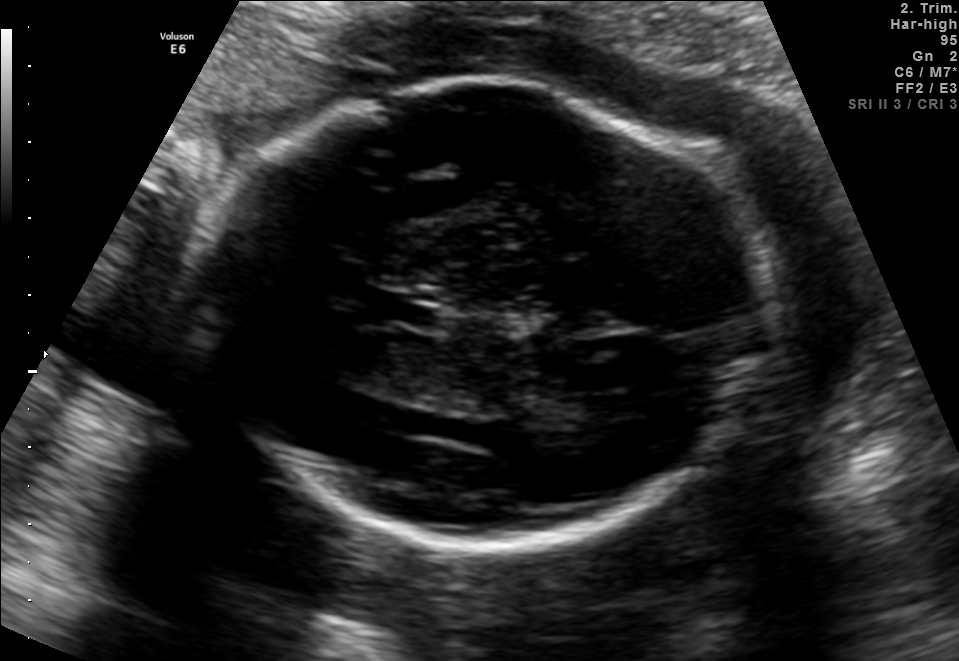
This is a 2D ultrasound frame. Does it show fetal abdomen, fetal brain, fetal femur, fetal thorax, maternal cervix, or other? If it's fetal brain and one of the three standard brain planes (trans-thalamic, trans-cerebellum, trans-ventricular), name which.

Fetal brain (trans-thalamic plane)